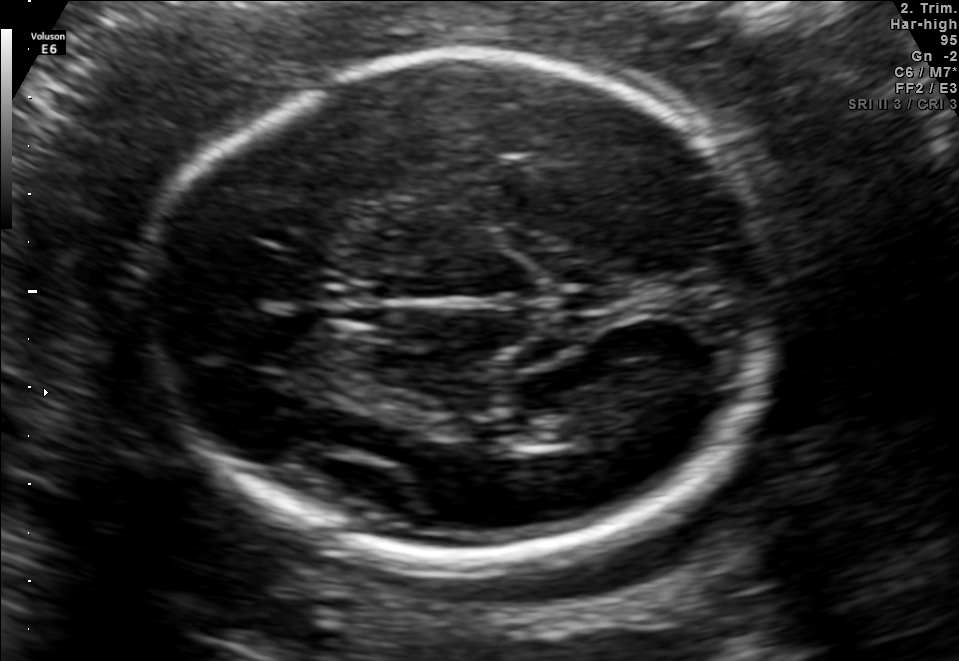
Fetal brain, trans-thalamic plane. Give [x1,y1,x2,y2] bounding boxes for each visible structure among: fetal head, CSP, LV.

Head: [145,49,768,560]
Lateral ventricle: [514,408,581,447]